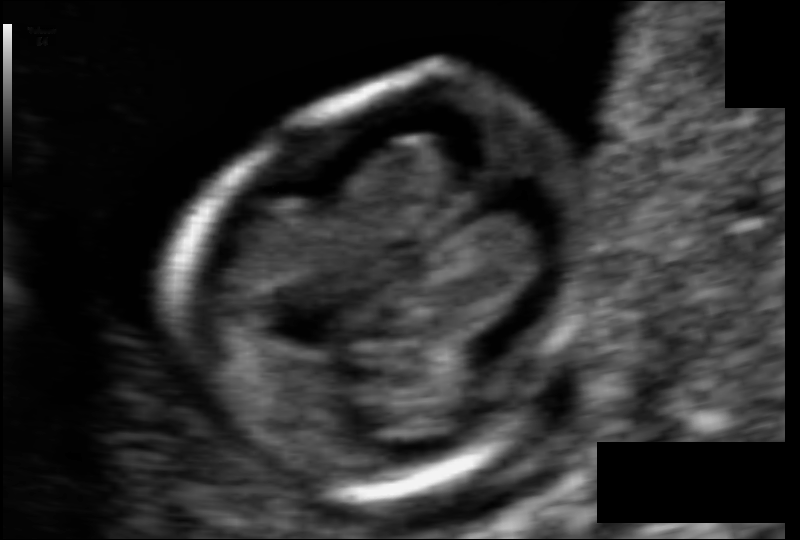
In this fetal head ultrasound, give the bounding box of the fetal head. Image width: 44.1 mm.

[180,79,601,490]